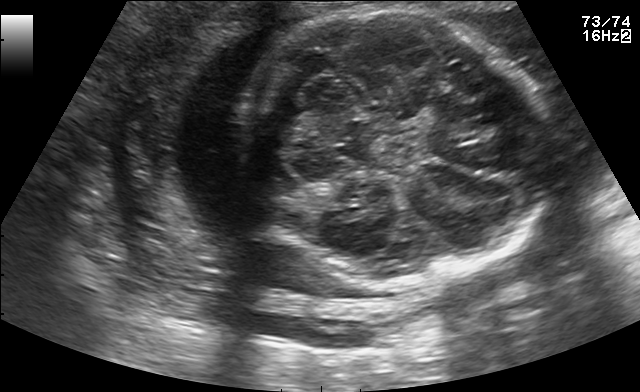
Fetal brain, trans-thalamic plane. Give [x1,y1,x2,y2] bounding boxes for each visible structure among: fetal head, CSP, LV.

Head: [230,7,552,283]